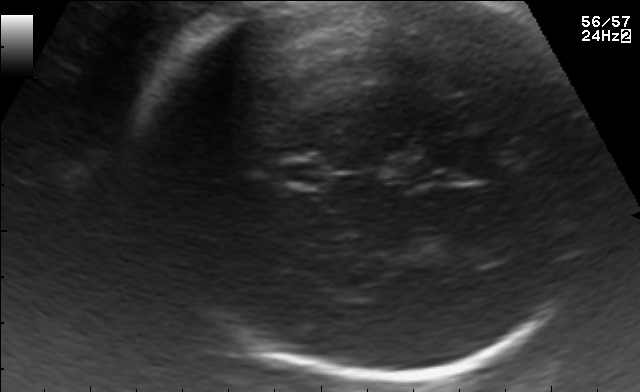
Fetal brain, trans-thalamic plane. Locate the fetal head.

Head: [137,1,602,377]